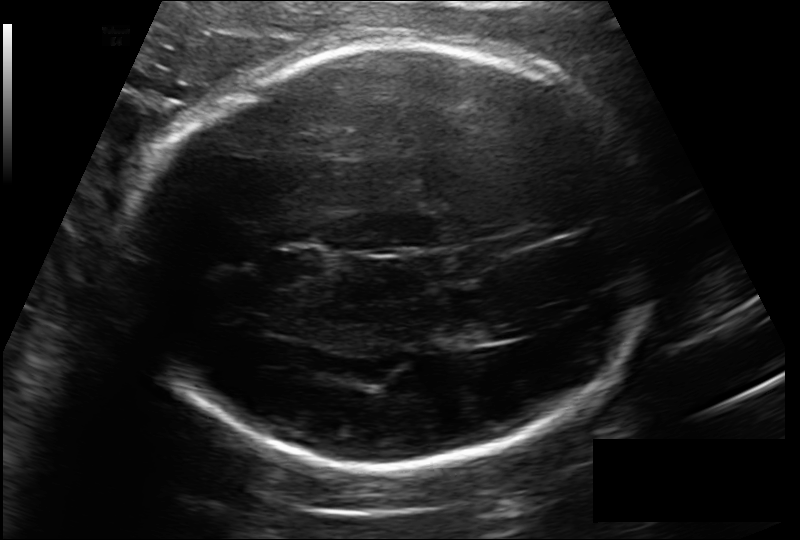
From this fetal ultrasound, estimate the head circumference (image width 148.1 mm).

Head circumference: 280.2 mm.